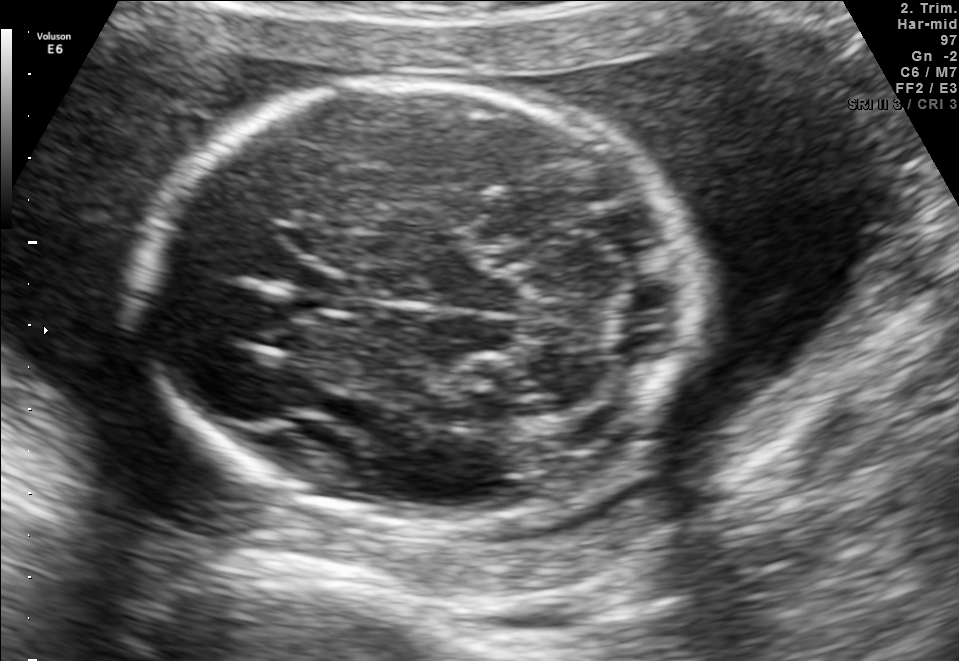
Fetal brain, trans-cerebellum plane. Where is the fetal head?

Head bounding box: [142,77,691,528]